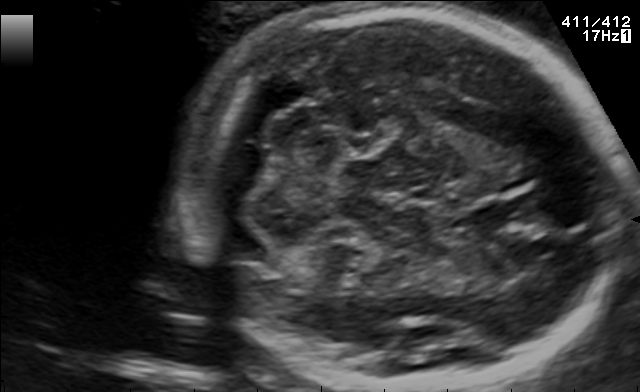
In this fetal brain, trans-cerebellum plane, give the bounding box of the cavum septum pellucidum.

[454,195,522,244]